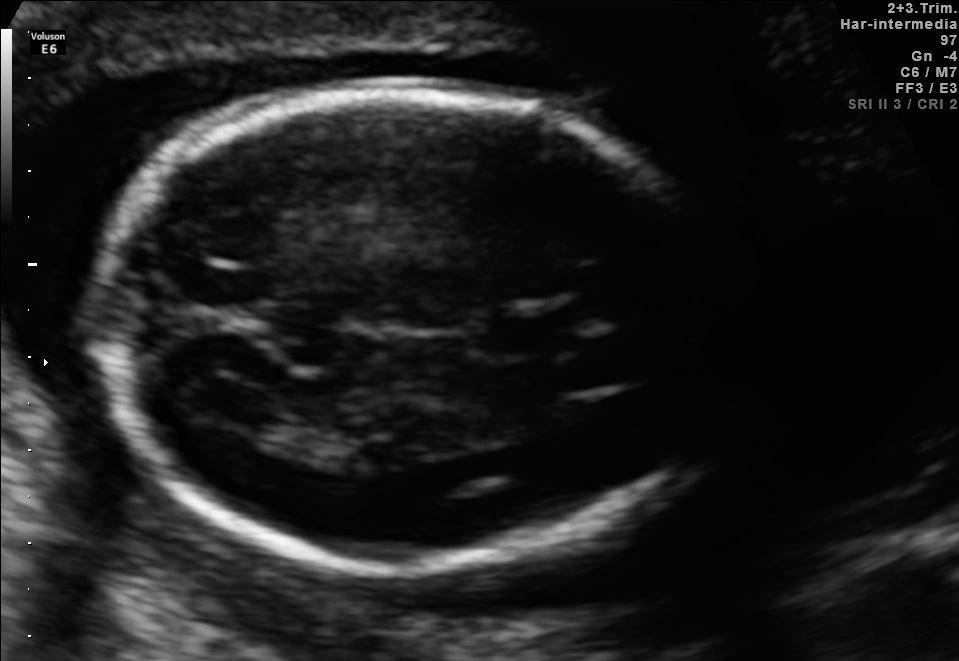
Fetal brain, trans-ventricular plane. Locate the cavum septum pellucidum.

CSP: [487,317,565,351]